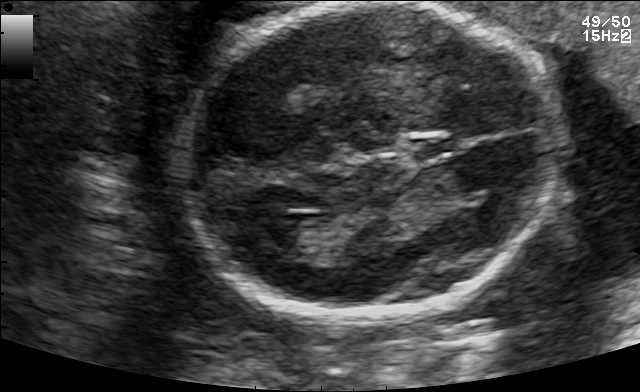
In this fetal brain, trans-ventricular plane, give the bounding box of the cavum septum pellucidum.

[407,133,462,162]